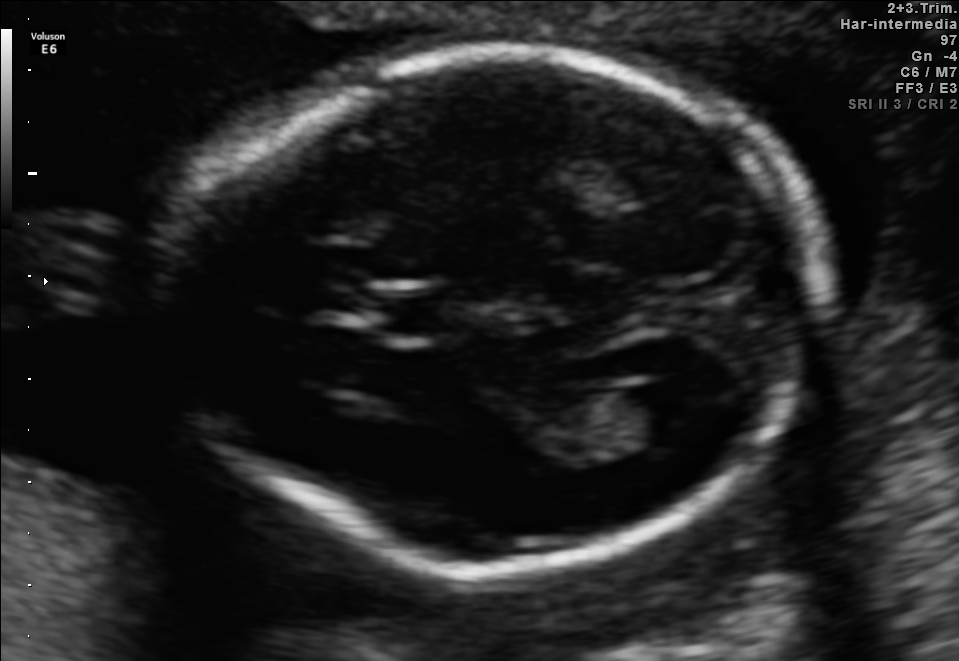
Fetal brain, trans-ventricular plane. Give [x1,y1,x2,y2] bounding boxes for each visible structure among: fetal head, CSP, LV.

Head: [149,37,840,588]
CSP: [363,297,442,336]
Lateral ventricle: [631,366,722,440]